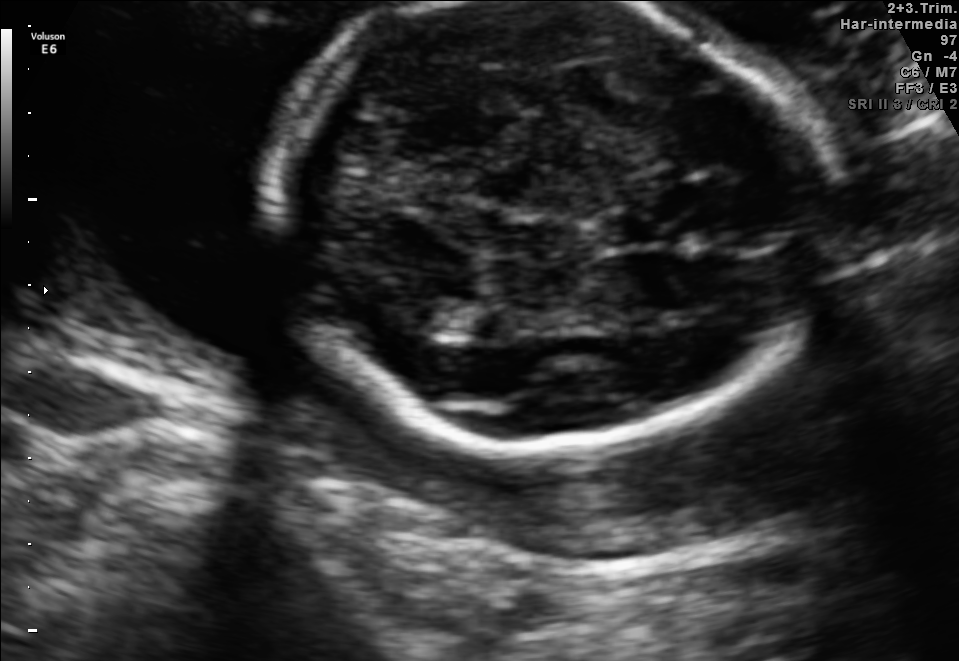
In this fetal brain, trans-thalamic plane, give the bounding box of the cavum septum pellucidum.

[596,211,658,249]